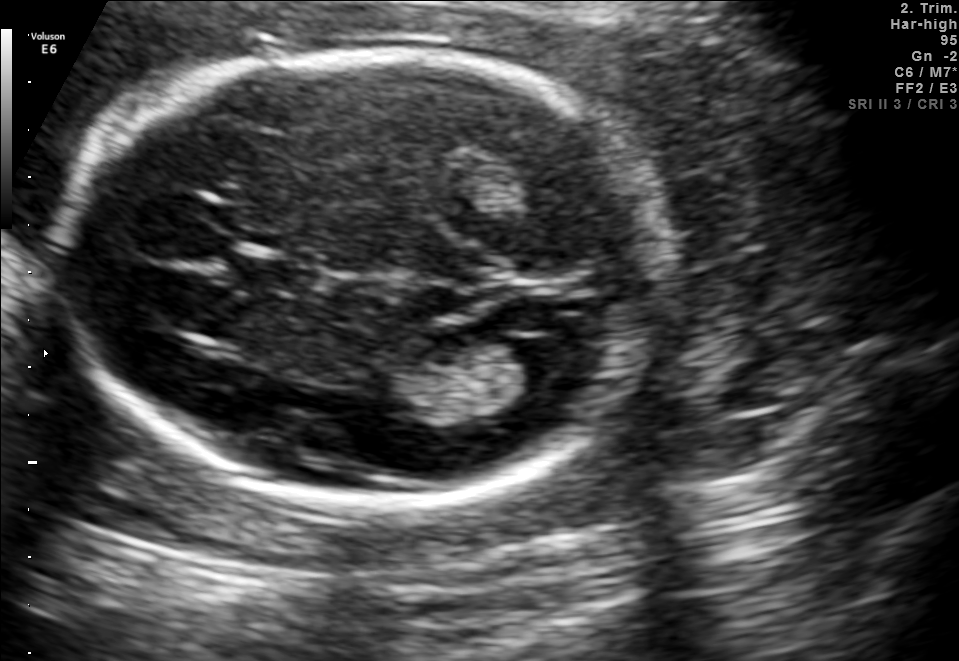
In this fetal brain, trans-ventricular plane, give the bounding box of the fetal head.

[54,47,677,506]